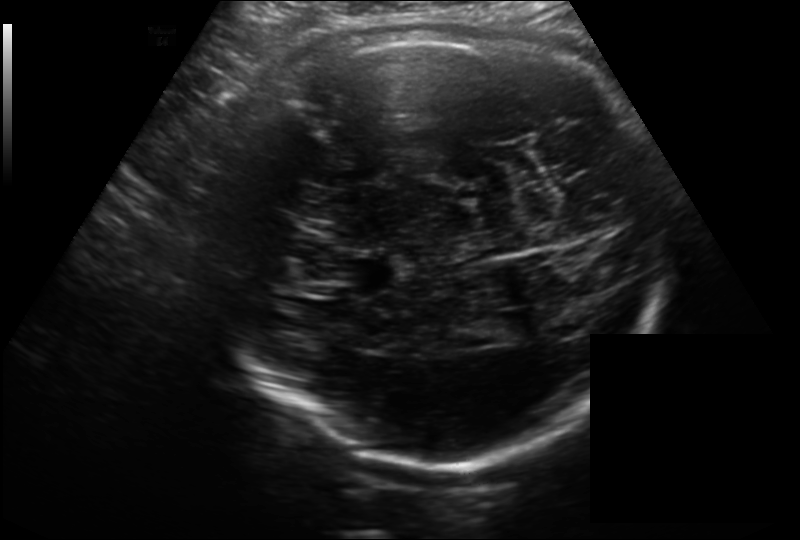
From this fetal ultrasound, estimate the head circumference (image width 171.5 mm).

Head circumference: 311.2 mm.